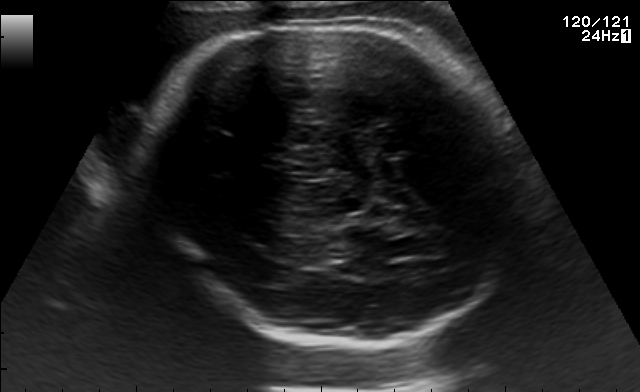
In this fetal brain, trans-thalamic plane, give the bounding box of the fetal head.

[153,19,526,347]